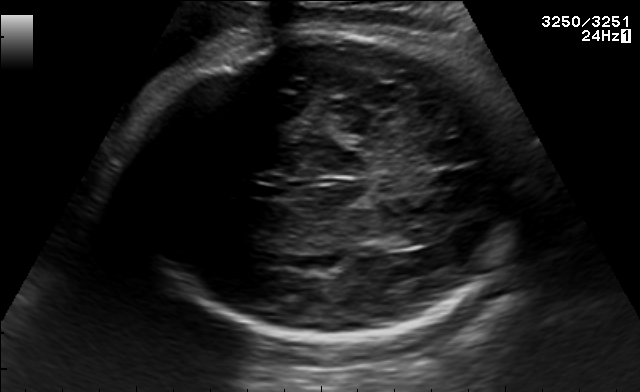
In this fetal brain, trans-thalamic plane, give bounding boxes for the head outline, cavum septum pellucidum (CSP), and lateral ventricle (LV), where visible.

Head: [124,33,517,339]
CSP: [250,183,283,200]
Lateral ventricle: [377,226,432,252]